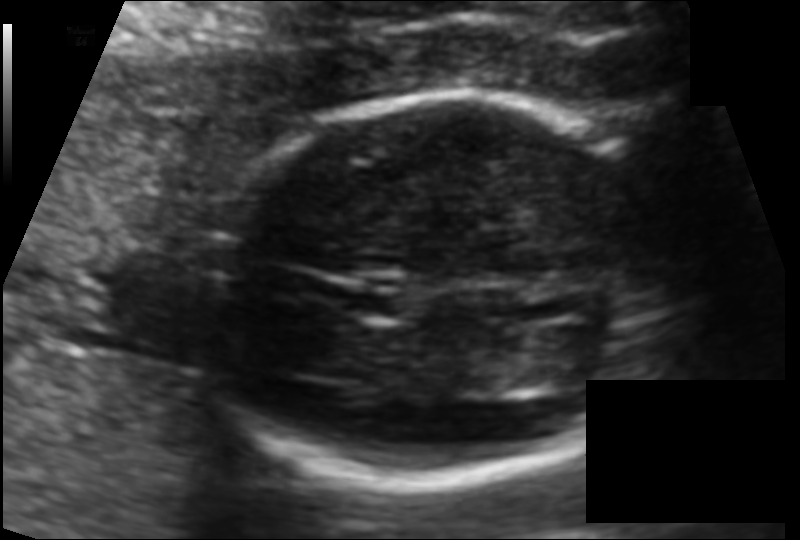
Fetal head ultrasound. Image width: 80.0 mm. Give [x1,y1,x2,y2] bounding boxes for each visible structure among: fetal head, CSP, LV.

Head: [191,95,687,486]